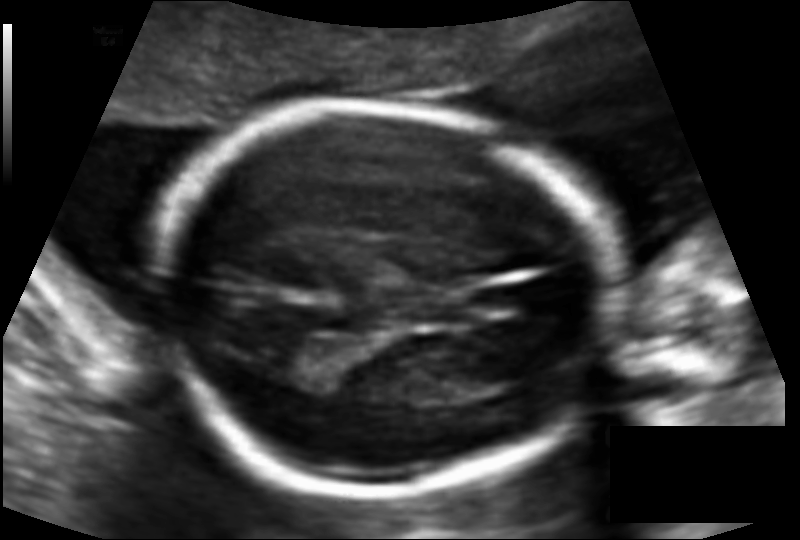
Fetal head ultrasound. Image width: 87.7 mm. Where is the cavum septum pellucidum?

CSP bounding box: [412,297,467,324]